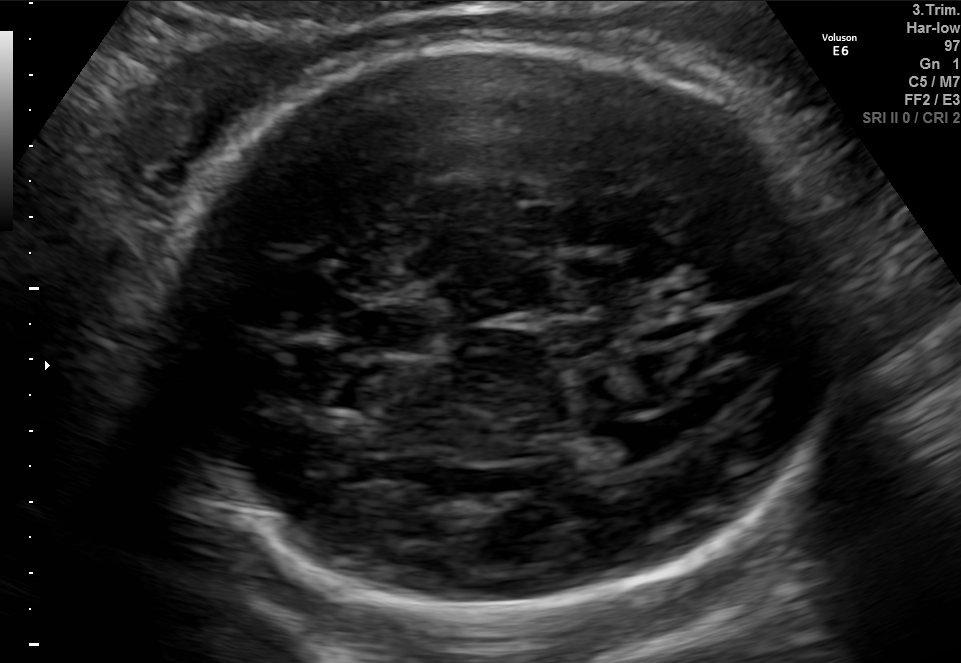
Fetal brain, trans-ventricular plane. Where is the fetal head?

Head bounding box: [144,38,867,617]